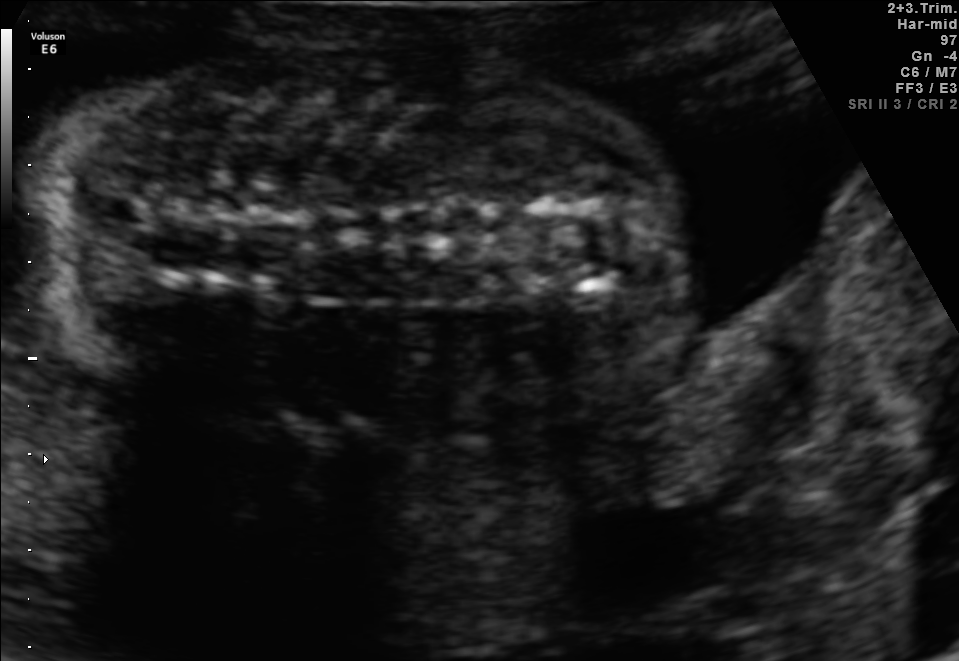
Identify the standard plane in this ultrasound image: fetal abdomen, fetal brain, fetal femur, fetal thorax, maternal cervix, or other. If it's fetal brain and one of the three standard brain planes (trans-thalamic, trans-cerebellum, trans-ventricular), name which.

Other